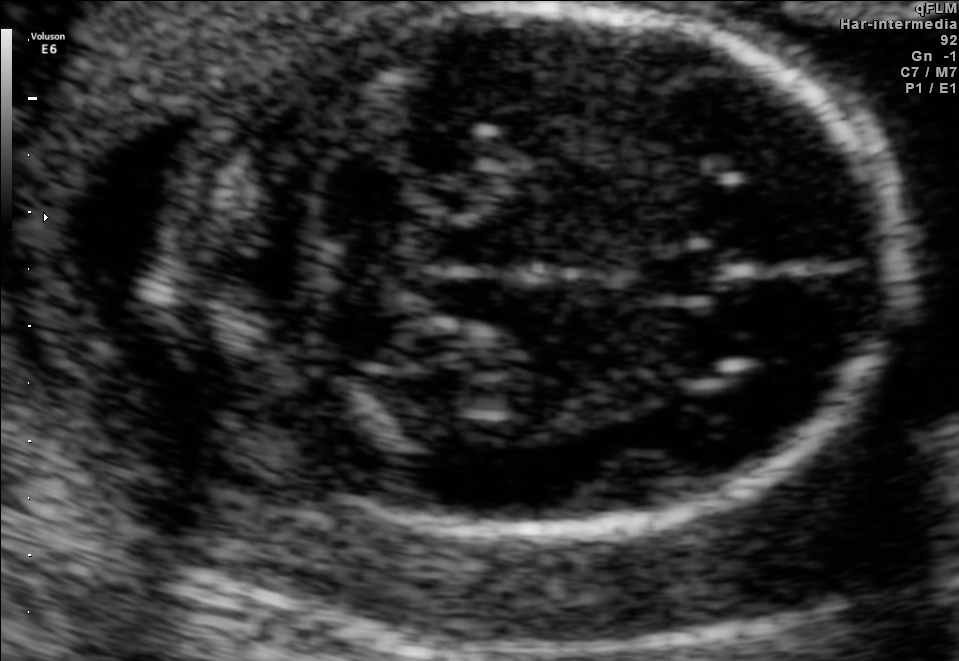
Which standard ultrasound plane is shown: fetal abdomen, fetal brain, fetal femur, fetal thorax, maternal cervix, or other? If it's fetal brain and one of the three standard brain planes (trans-thalamic, trans-cerebellum, trans-ventricular), name which.

Fetal brain (trans-cerebellum plane)